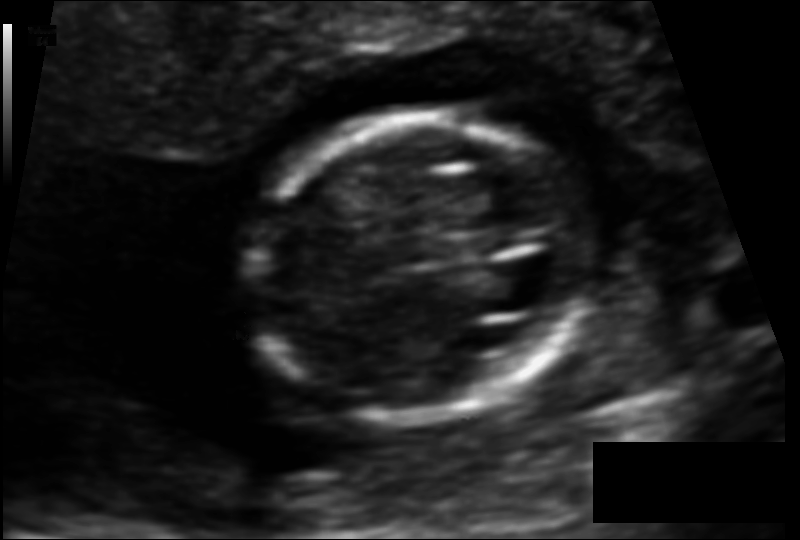
From this fetal ultrasound, estimate the head circumference (image width 73.5 mm).

Head circumference: 95.6 mm.